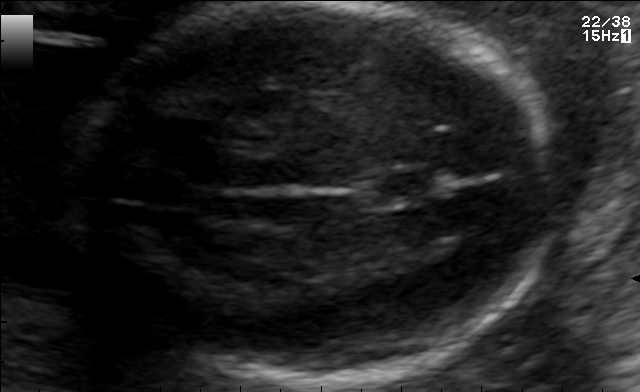
Fetal brain, trans-thalamic plane. Locate the fetal head and, if visible, the cavum septum pellucidum (CSP) and lateral ventricle (LV). Give bounding boxes as [x1,y1,x2,y2].

Head: [64,4,557,383]
CSP: [365,166,442,206]